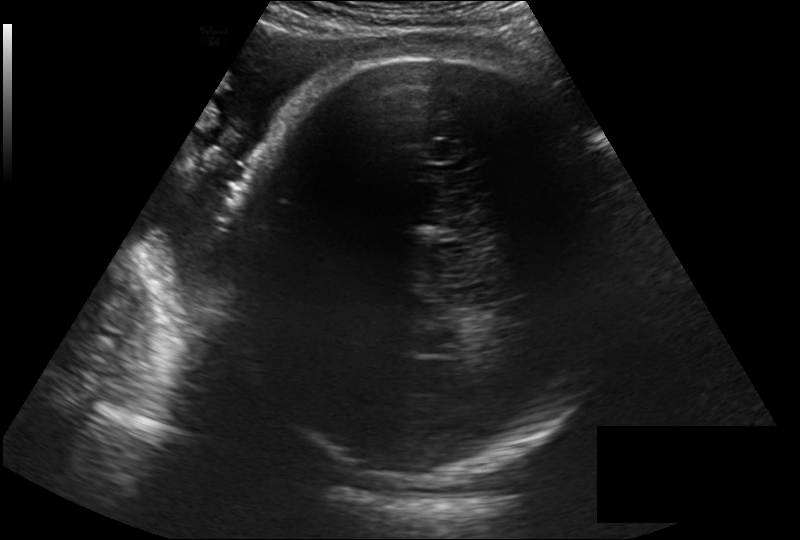
Fetal head ultrasound. Image width: 206.0 mm. Locate the fetal head and, if visible, the cavum septum pellucidum (CSP) and lateral ventricle (LV). Give bounding boxes as [x1,y1,x2,y2].

Head: [224,54,625,483]